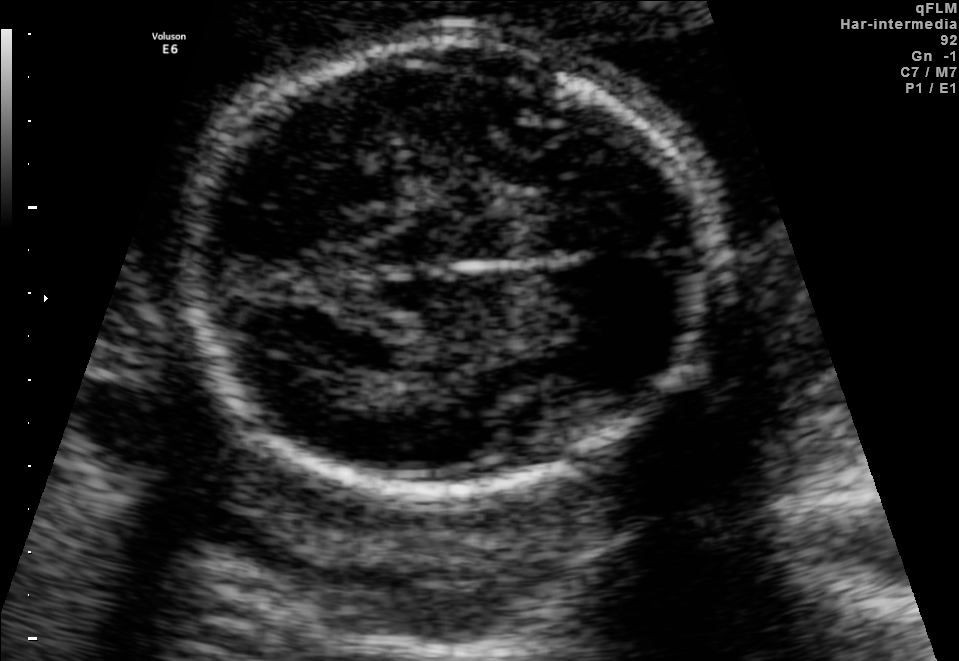
Classify this ultrasound image as one of these — fetal abdomen, fetal brain, fetal femur, fetal thorax, maternal cervix, or other. If it's fetal brain and one of the three standard brain planes (trans-thalamic, trans-cerebellum, trans-ventricular), name which.

Fetal brain (trans-thalamic plane)